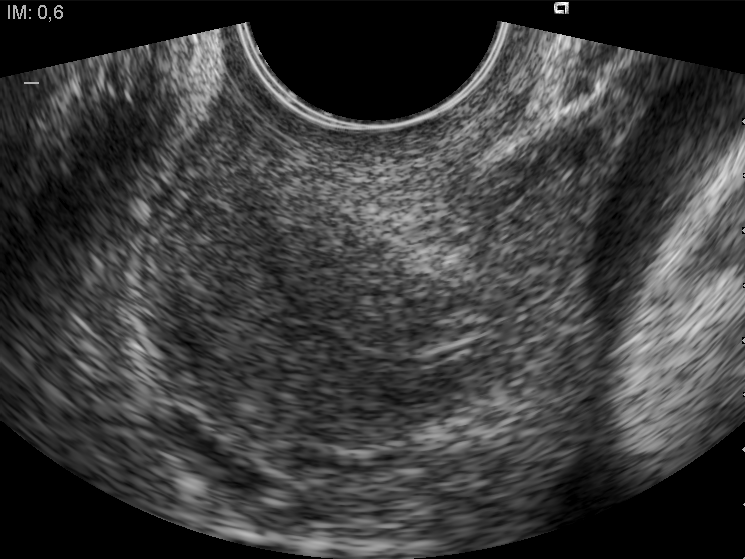
Identify the standard plane in this ultrasound image: fetal abdomen, fetal brain, fetal femur, fetal thorax, maternal cervix, or other. If it's fetal brain and one of the three standard brain planes (trans-thalamic, trans-cerebellum, trans-ventricular), name which.

Maternal cervix